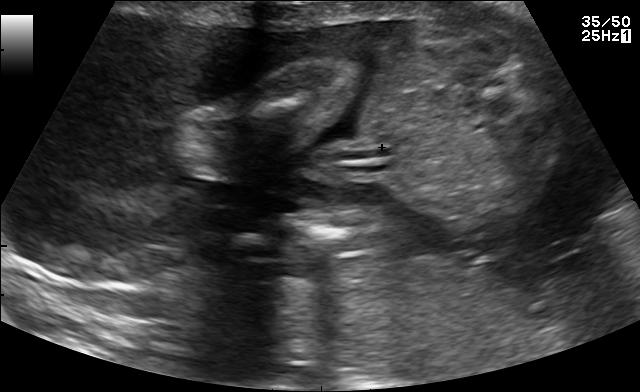
Identify the standard plane in this ultrasound image: fetal abdomen, fetal brain, fetal femur, fetal thorax, maternal cervix, or other. If it's fetal brain and one of the three standard brain planes (trans-thalamic, trans-cerebellum, trans-ventricular), name which.

Other